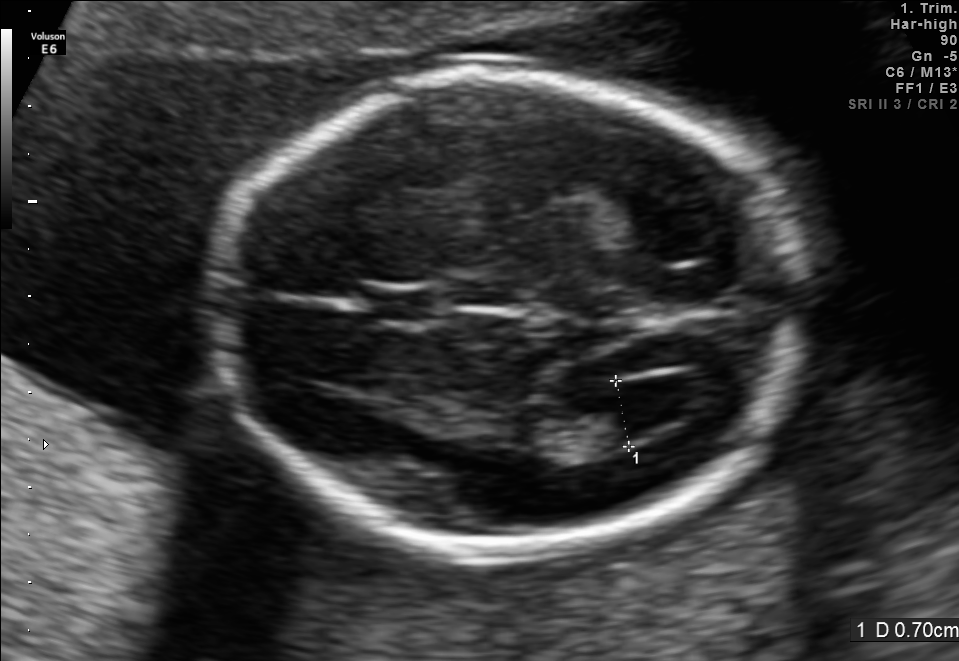
In this fetal brain, trans-ventricular plane, give the bounding box of the fetal head.

[197,56,830,569]